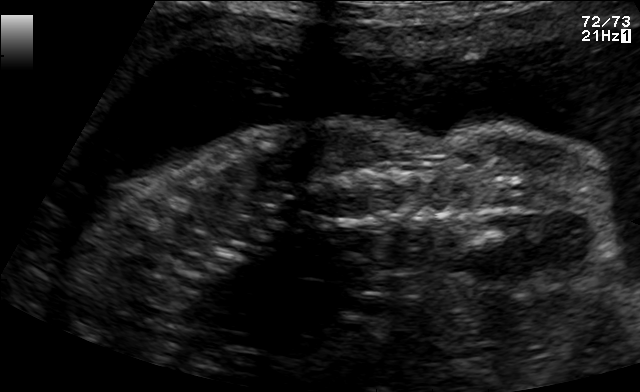
Which standard ultrasound plane is shown: fetal abdomen, fetal brain, fetal femur, fetal thorax, maternal cervix, or other? If it's fetal brain and one of the three standard brain planes (trans-thalamic, trans-cerebellum, trans-ventricular), name which.

Other